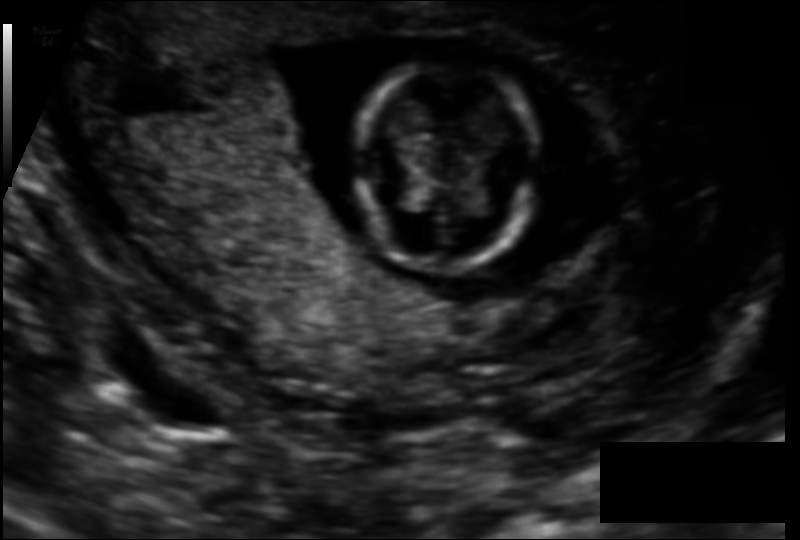
Estimate the fetal head circumference from this 2D ultrasound.

Head circumference: 69.7 mm (image width 88.1 mm).